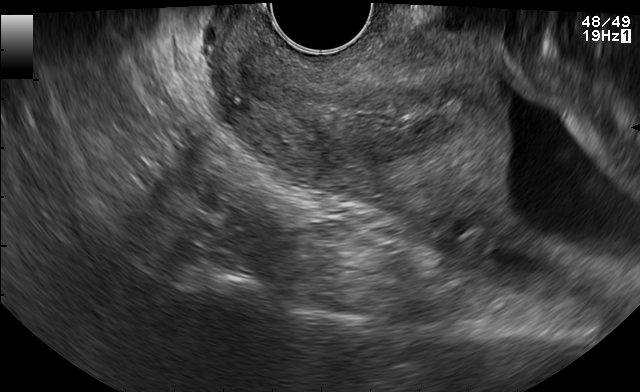
Which standard ultrasound plane is shown: fetal abdomen, fetal brain, fetal femur, fetal thorax, maternal cervix, or other? If it's fetal brain and one of the three standard brain planes (trans-thalamic, trans-cerebellum, trans-ventricular), name which.

Maternal cervix